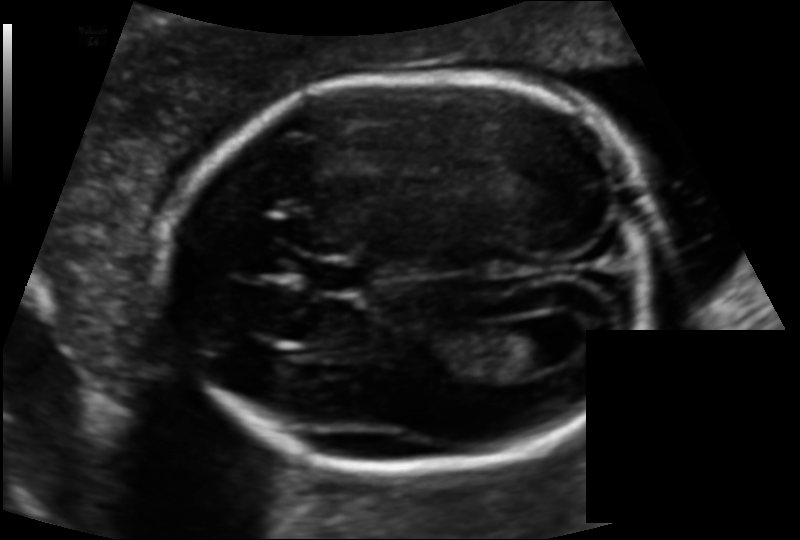
Fetal head ultrasound. Image width: 95.5 mm. Locate the fetal head and, if visible, the cavum septum pellucidum (CSP) and lateral ventricle (LV). Give bounding boxes as [x1,y1,x2,y2].

Head: [165,74,655,473]
CSP: [305,255,371,295]
Lateral ventricle: [490,317,567,378]